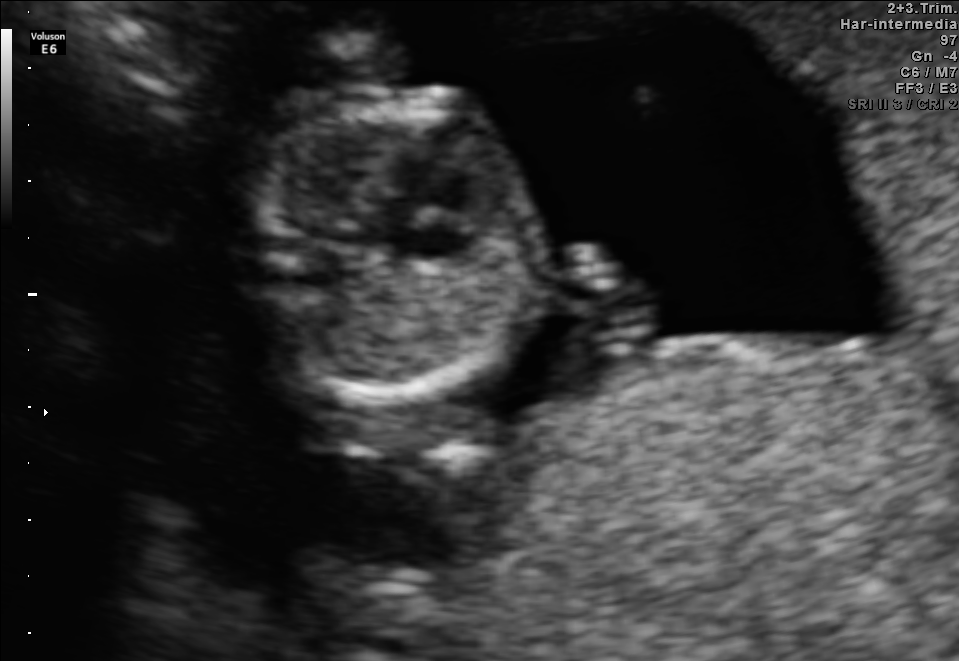
Classify this ultrasound image as one of these — fetal abdomen, fetal brain, fetal femur, fetal thorax, maternal cervix, or other. If it's fetal brain and one of the three standard brain planes (trans-thalamic, trans-cerebellum, trans-ventricular), name which.

Fetal thorax